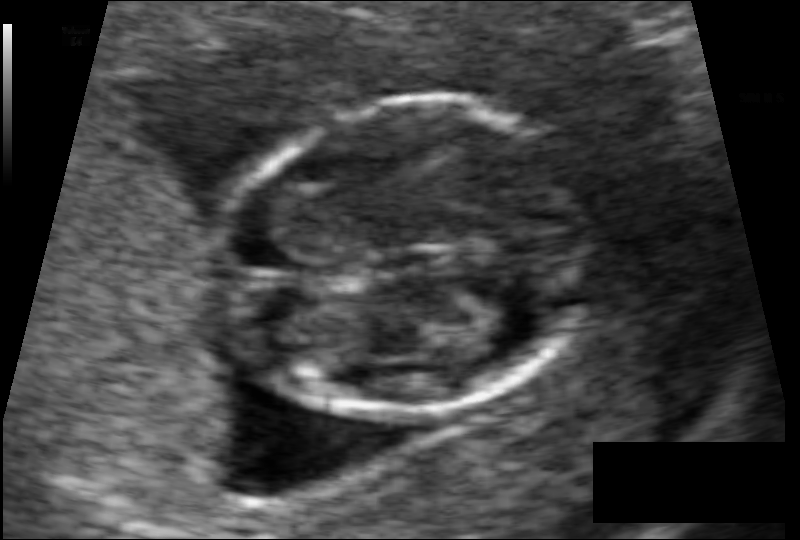
Fetal head ultrasound. Image width: 48.9 mm. Locate the fetal head and, if visible, the cavum septum pellucidum (CSP) and lateral ventricle (LV). Give bounding boxes as [x1,y1,x2,y2].

Head: [213,104,596,418]